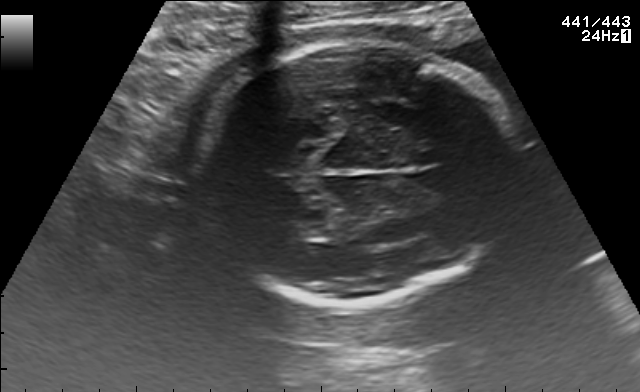
In this fetal brain, trans-thalamic plane, give the bounding box of the fetal head.

[195,42,513,305]